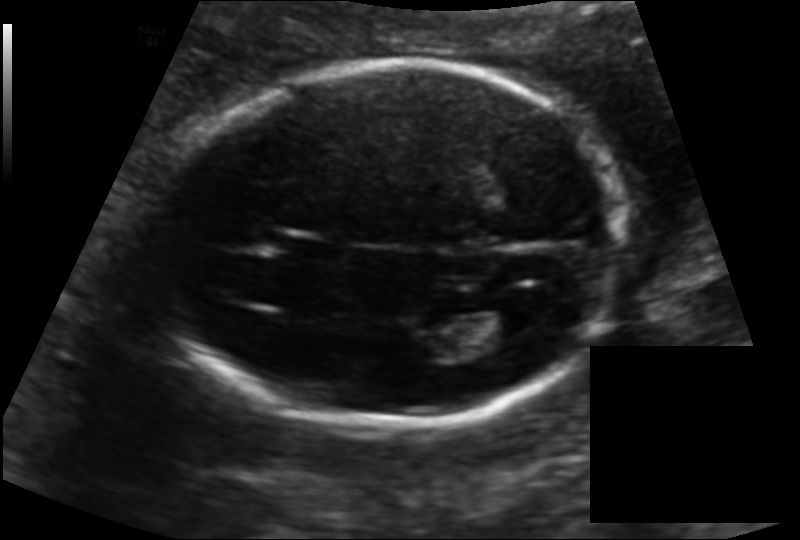
From this fetal ultrasound, estimate the head circumference (image width 110.8 mm).

Head circumference: 186.9 mm.